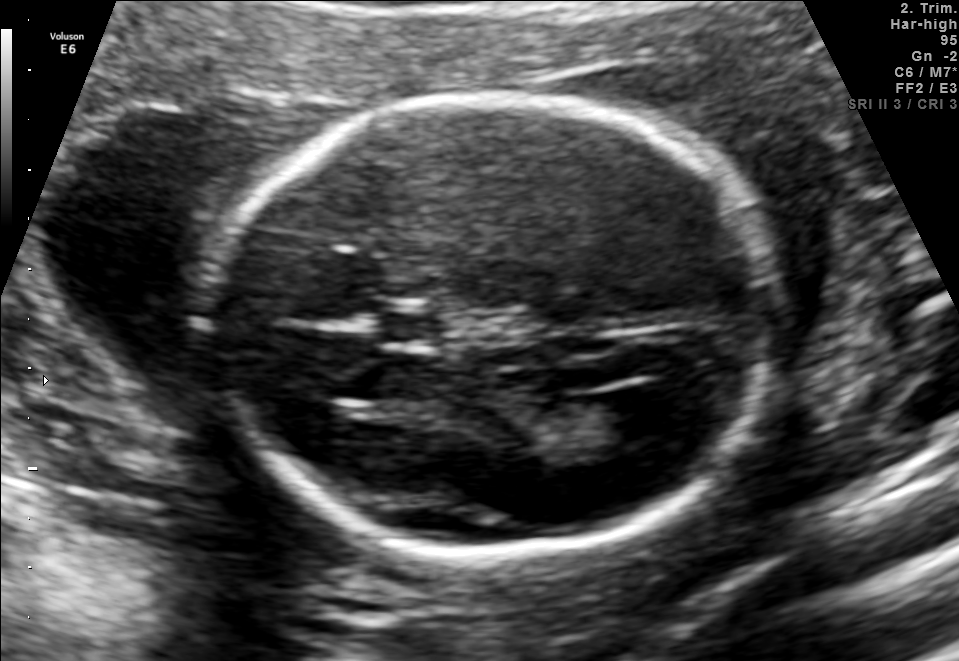
In this fetal brain, trans-ventricular plane, give bounding boxes for the head outline, cavum septum pellucidum (CSP), and lateral ventricle (LV), where visible.

Head: [194,87,797,562]
CSP: [370,308,460,347]
Lateral ventricle: [585,371,690,453]